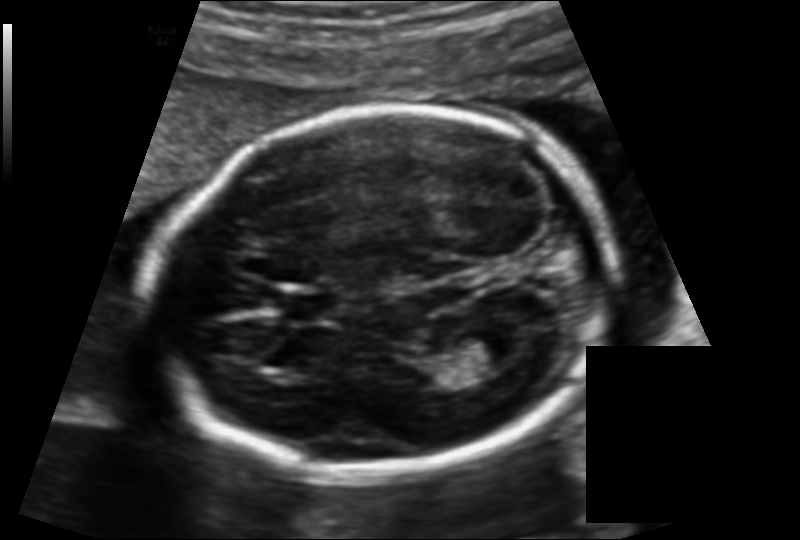
Fetal head ultrasound. Image width: 104.7 mm. Locate the lateral ventricle.

Lateral ventricle: [450,315,530,382]